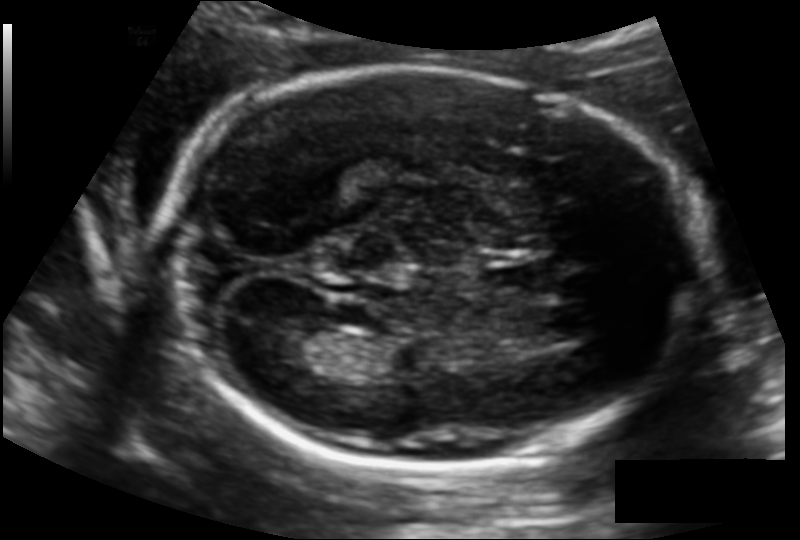
Fetal head ultrasound. Image width: 103.6 mm. Locate the cavum septum pellucidum.

CSP: [482,255,557,299]